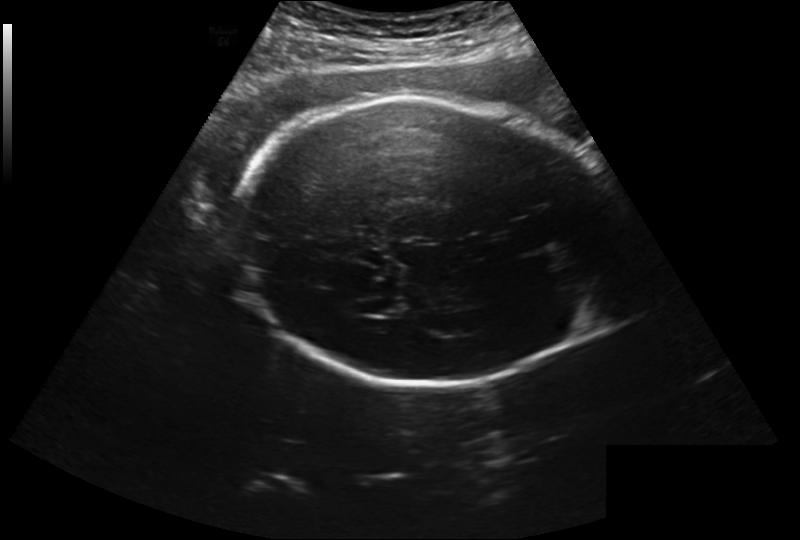
Estimate the fetal head circumference from this 2D ultrasound.

Head circumference: 282.4 mm (image width 208.3 mm).